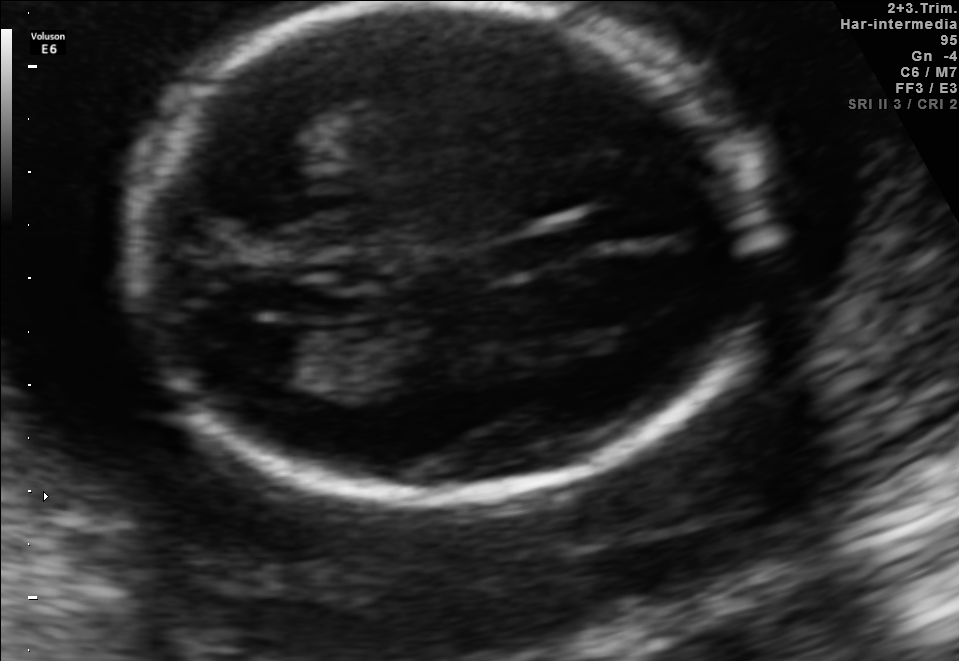
Fetal brain, trans-ventricular plane. Where is the fetal head?

Head bounding box: [109,4,788,507]